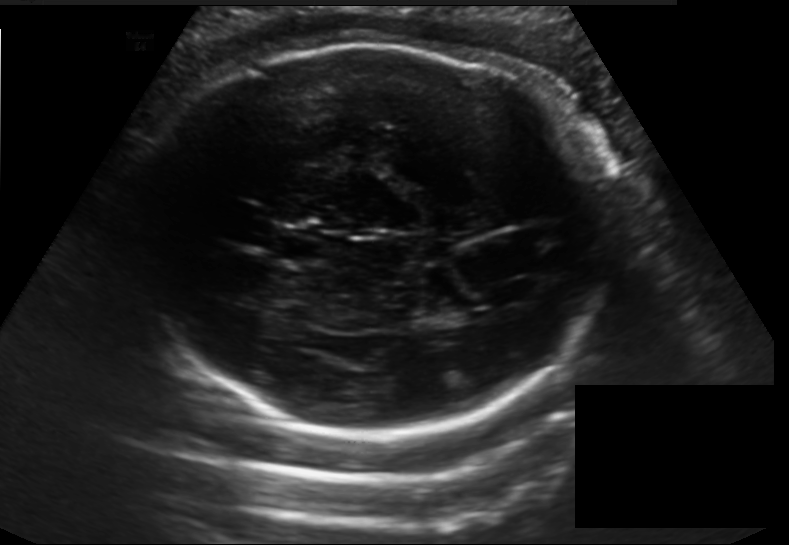
In this fetal head ultrasound, give the bounding box of the fetal head. Image width: 156.6 mm.

[128,44,610,435]